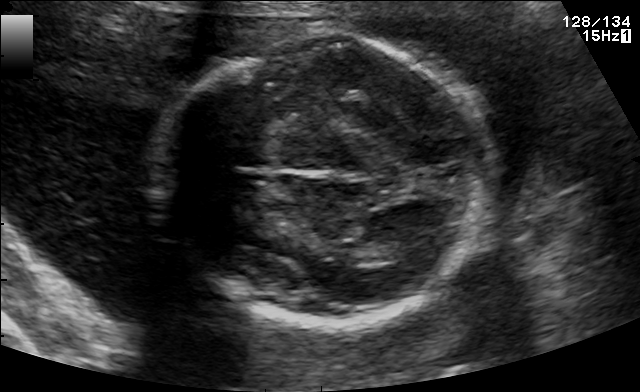
Fetal brain, trans-thalamic plane. Locate the lateral ventricle.

Lateral ventricle: [369,235,427,266]